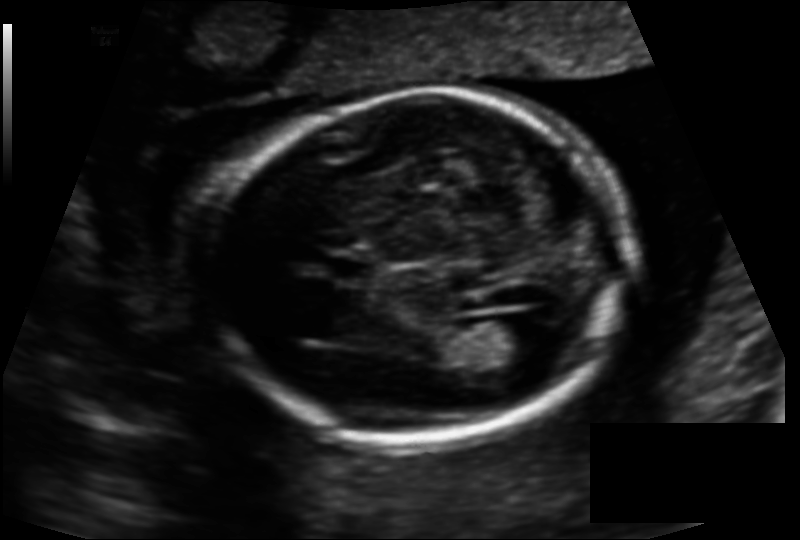
In this fetal head ultrasound, give the bounding box of the cavum septum pellucidum. Image width: 107.3 mm.

[329,257,374,282]